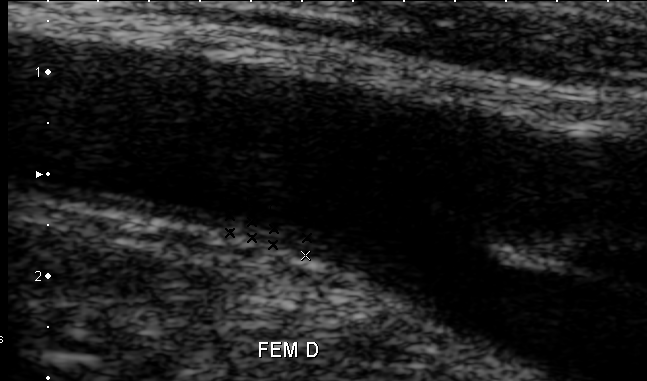
This is a 2D ultrasound frame. Does it show fetal abdomen, fetal brain, fetal femur, fetal thorax, maternal cervix, or other? If it's fetal brain and one of the three standard brain planes (trans-thalamic, trans-cerebellum, trans-ventricular), name which.

Other